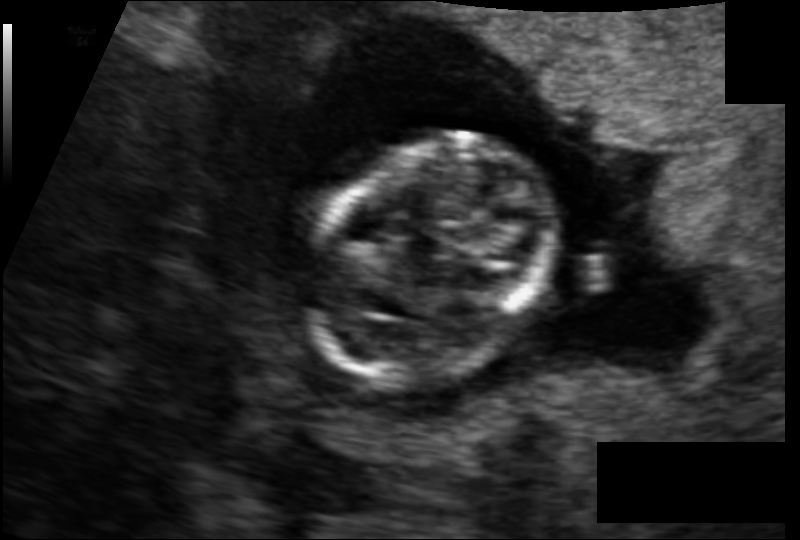
Fetal head ultrasound. Image width: 77.6 mm. Give [x1,y1,x2,y2] bounding boxes for each visible structure among: fetal head, CSP, LV.

Head: [291,134,557,378]